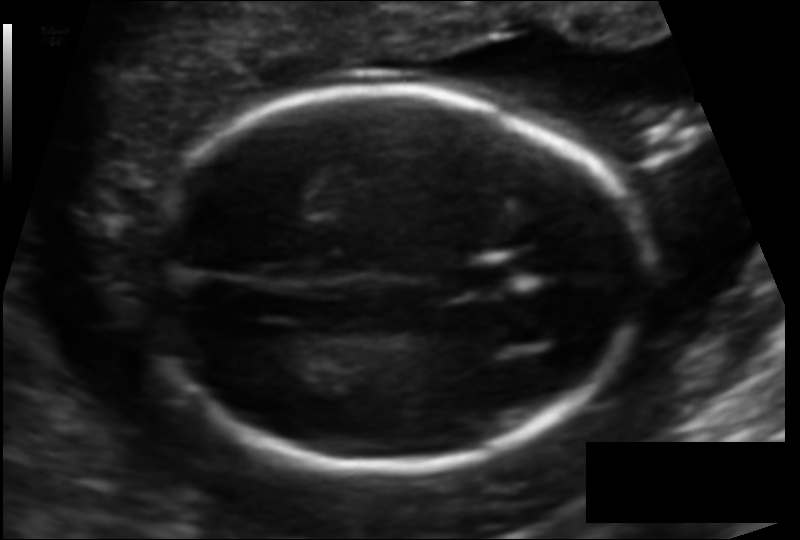
Estimate the fetal head circumference from this 2D ultrasound. Image width: 91.5 mm.

Head circumference: 162.0 mm.